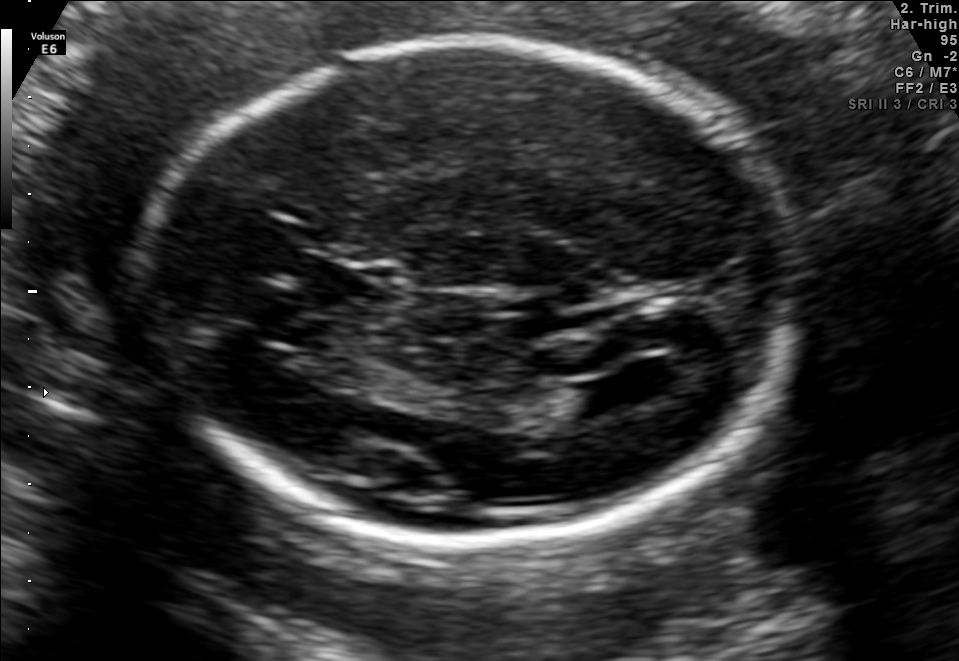
In this fetal brain, trans-ventricular plane, give the bounding box of the cavum septum pellucidum.

[299,260,410,322]